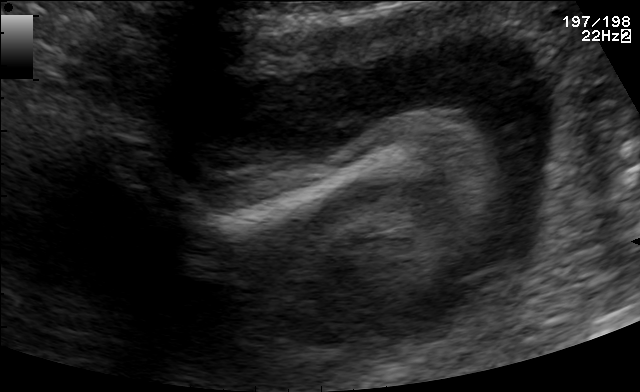
Which standard ultrasound plane is shown: fetal abdomen, fetal brain, fetal femur, fetal thorax, maternal cervix, or other? If it's fetal brain and one of the three standard brain planes (trans-thalamic, trans-cerebellum, trans-ventricular), name which.

Other